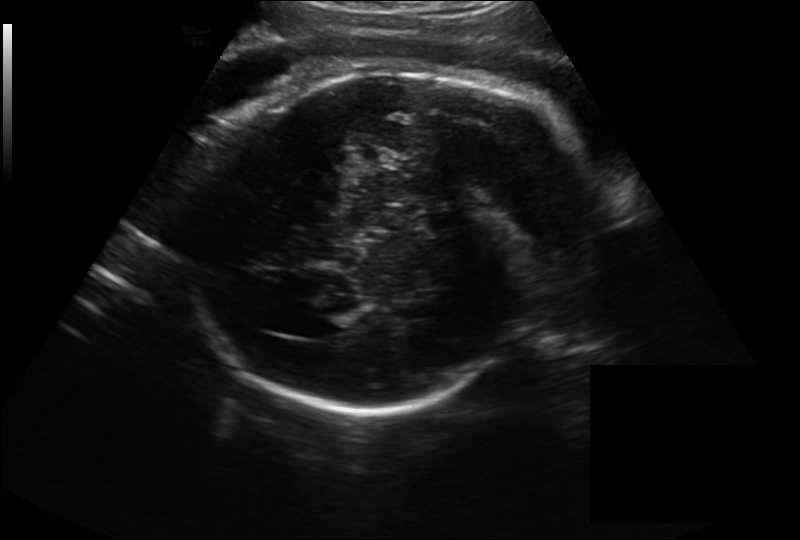
From this fetal ultrasound, estimate the head circumference (image width 209.3 mm).

Head circumference: 312.5 mm.